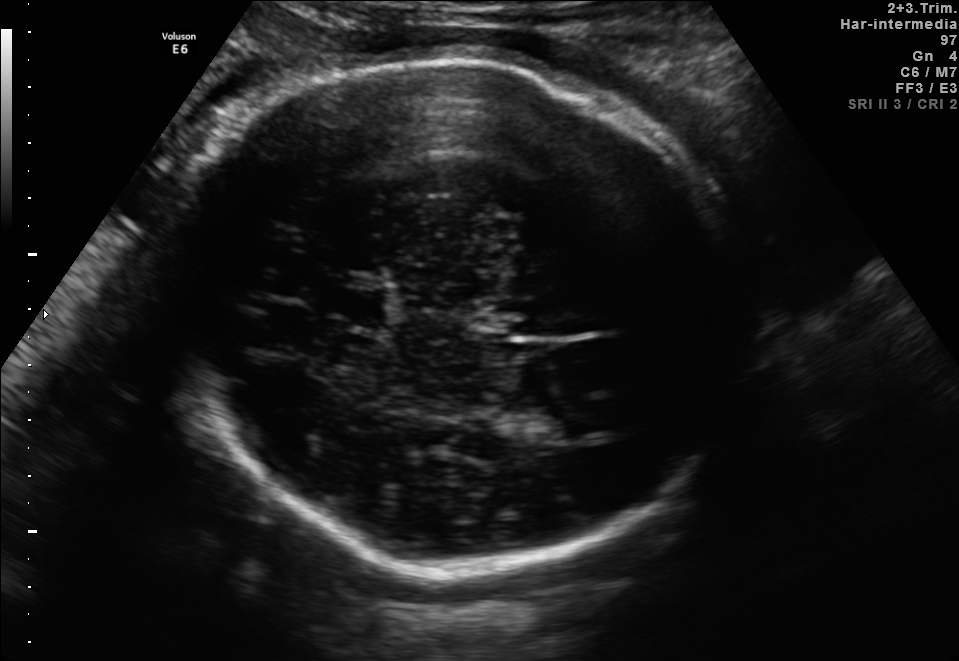
Fetal brain, trans-thalamic plane. Locate the lateral ventricle.

Lateral ventricle: [544,397,616,441]